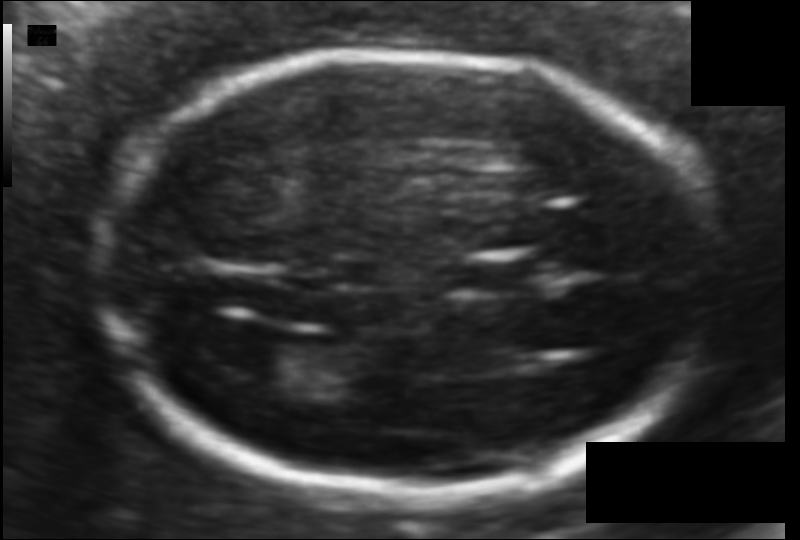
Fetal head ultrasound. Image width: 75.4 mm. Locate the cavum septum pellucidum.

CSP: [470,256,541,294]